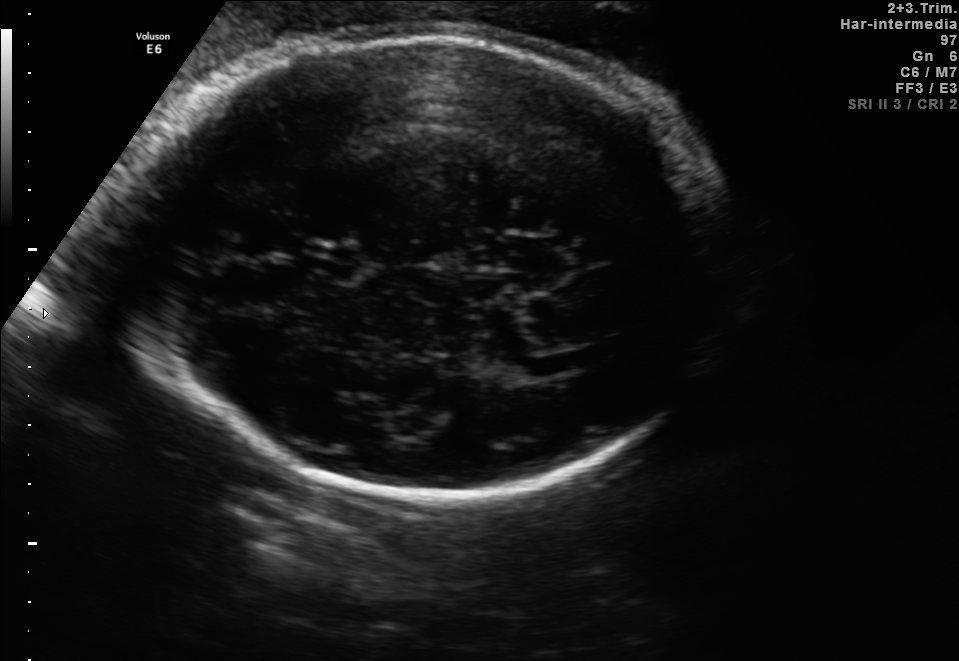
Fetal brain, trans-thalamic plane. Locate the fetal head.

Head: [134,35,733,490]